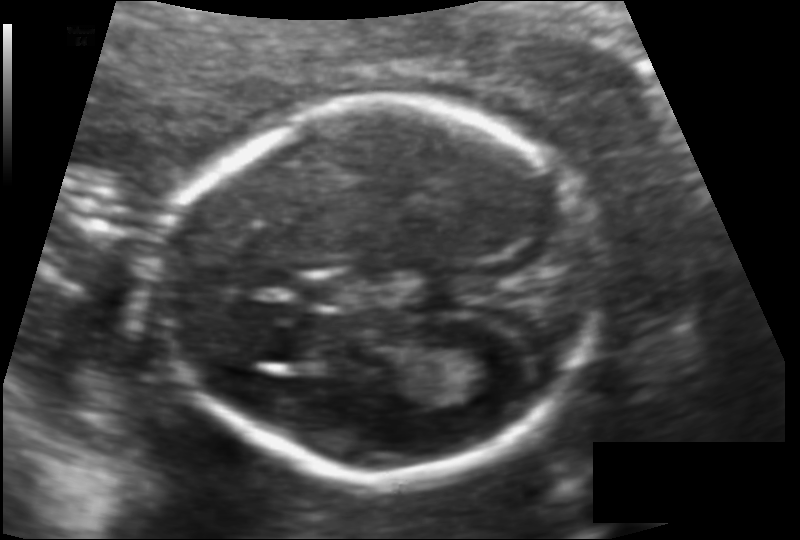
In this fetal head ultrasound, give the bounding box of the cavum septum pellucidum. Image width: 90.5 mm.

[295,276,357,307]